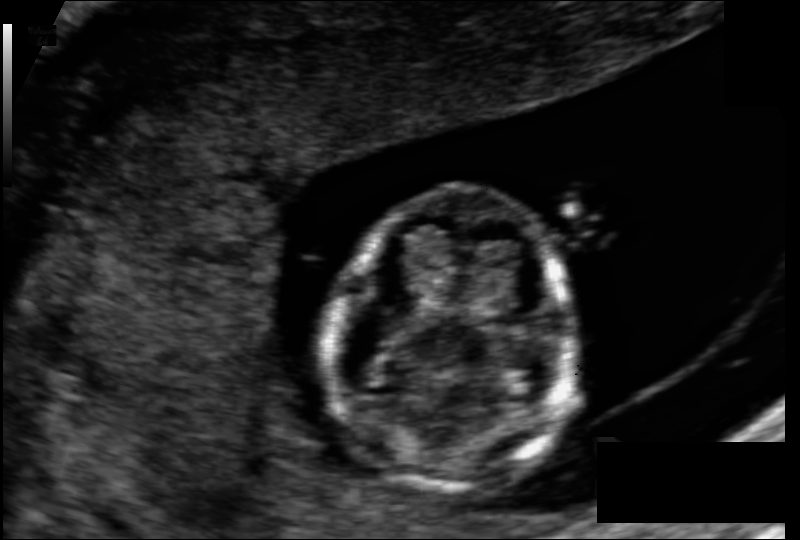
Fetal head ultrasound. Image width: 77.7 mm. Locate the fetal head.

Head: [329,190,570,493]